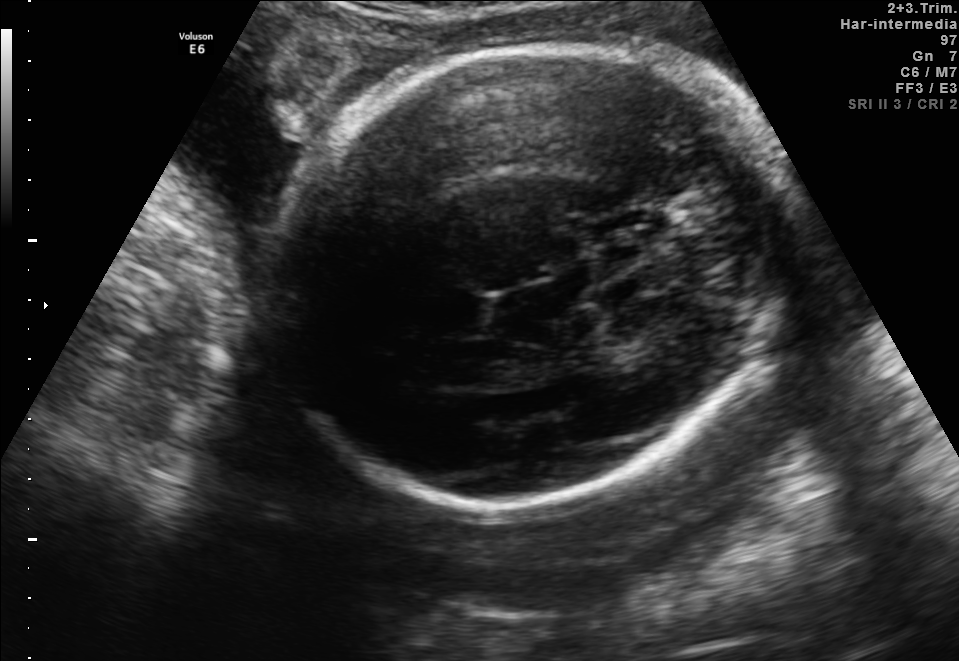
Fetal brain, trans-thalamic plane. Give [x1,y1,x2,y2] bounding boxes for each visible structure among: fetal head, CSP, LV.

Head: [266,43,787,510]